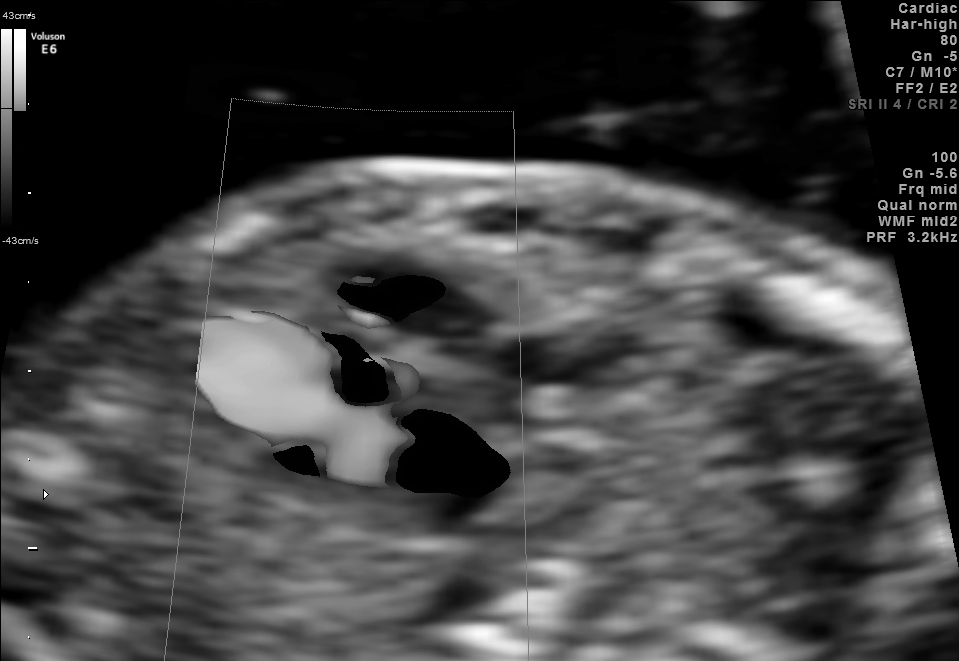
Which standard ultrasound plane is shown: fetal abdomen, fetal brain, fetal femur, fetal thorax, maternal cervix, or other? If it's fetal brain and one of the three standard brain planes (trans-thalamic, trans-cerebellum, trans-ventricular), name which.

Other